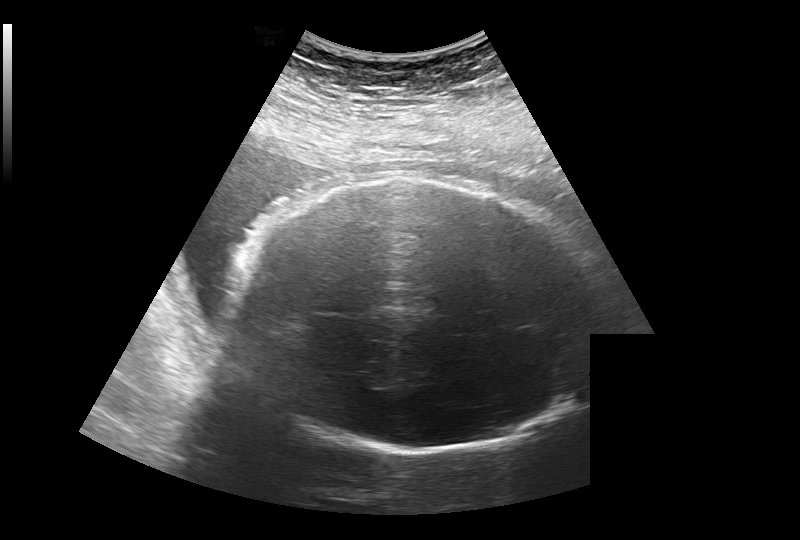
Estimate the fetal head circumference from this 2D ultrasound. Image width: 246.2 mm.

Head circumference: 315.0 mm.